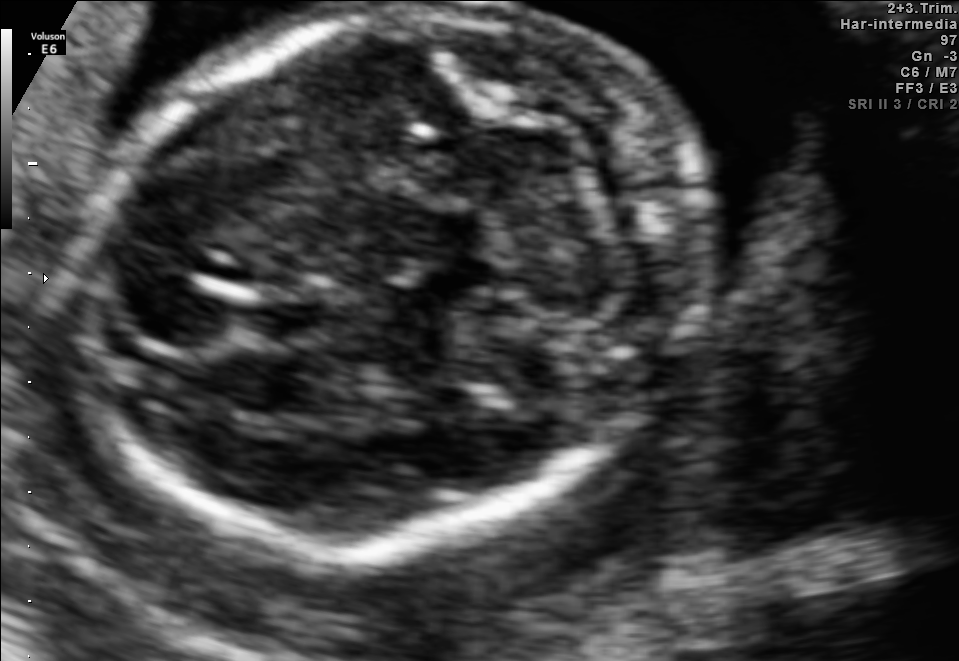
Fetal brain, trans-cerebellum plane. Where is the fetal head?

Head bounding box: [83,6,700,543]